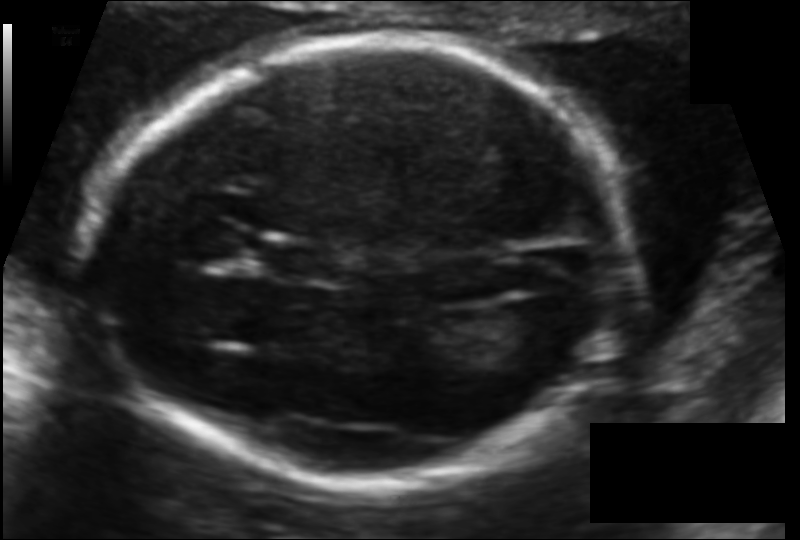
Fetal head ultrasound. Image width: 85.1 mm. Give [x1,y1,x2,y2] bounding boxes for each visible structure among: fetal head, CSP, LV.

Head: [89,39,629,484]
CSP: [267,244,331,281]